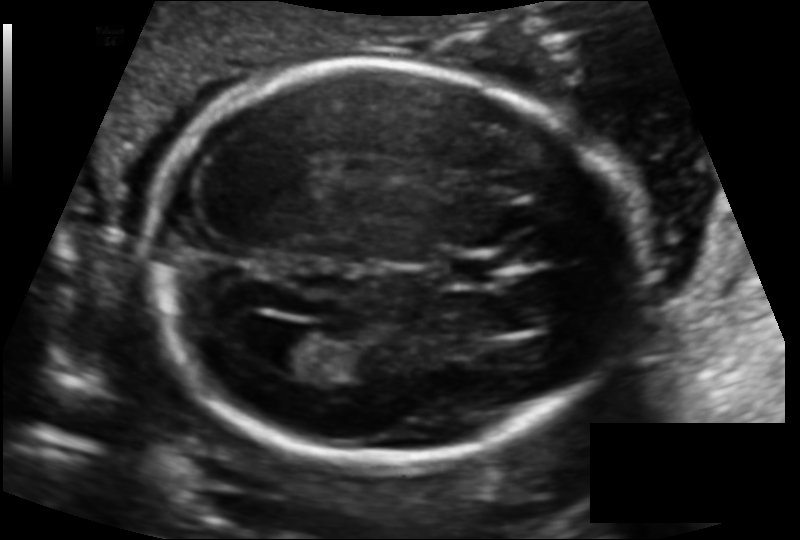
Estimate the fetal head circumference from this 2D ultrasound. Image width: 100.1 mm.

Head circumference: 181.6 mm.